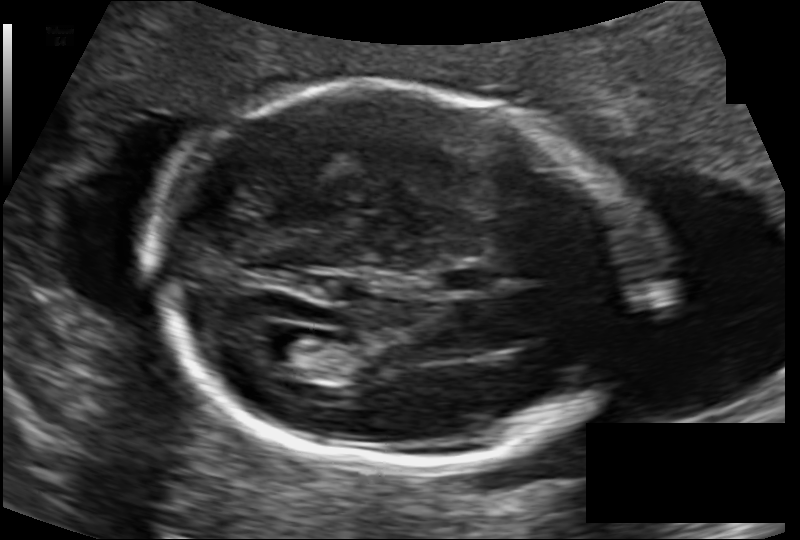
From this fetal ultrasound, estimate the head circumference (image width 95.8 mm).

Head circumference: 169.7 mm.